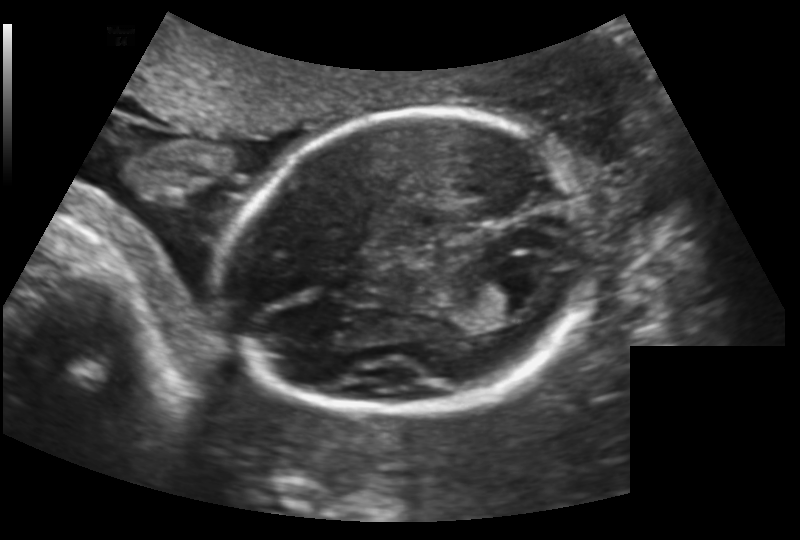
Fetal head ultrasound. Image width: 127.5 mm. Locate the fetal head and, if visible, the cavum septum pellucidum (CSP) and lateral ventricle (LV). Give bounding boxes as [x1,y1,x2,y2].

Head: [227,110,598,415]
Lateral ventricle: [485,261,561,322]